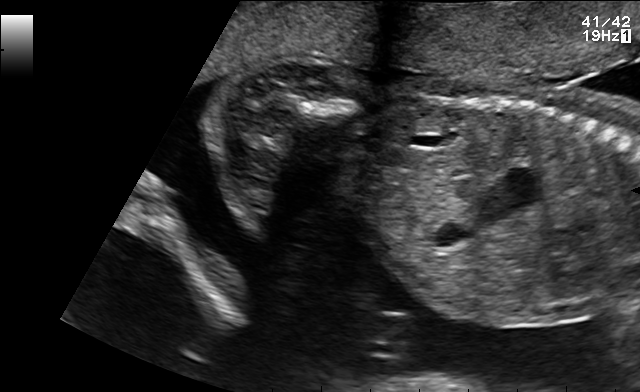
This is a 2D ultrasound frame. Does it show fetal abdomen, fetal brain, fetal femur, fetal thorax, maternal cervix, or other? If it's fetal brain and one of the three standard brain planes (trans-thalamic, trans-cerebellum, trans-ventricular), name which.

Other